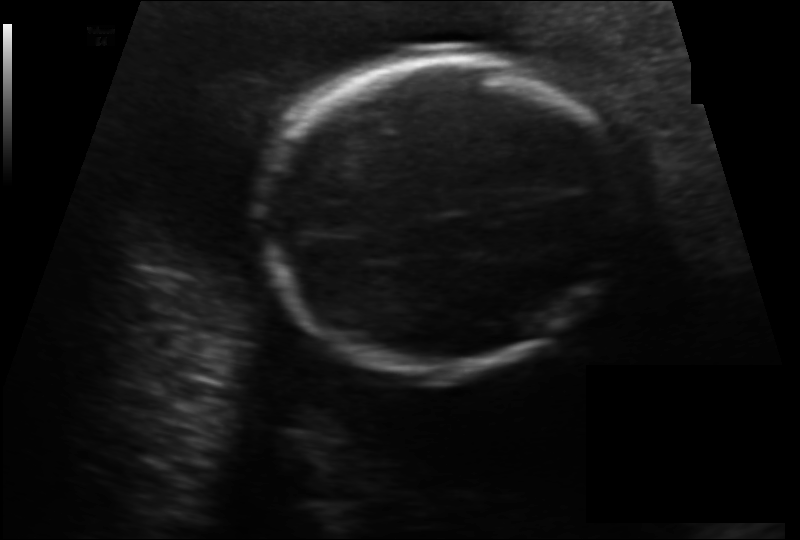
Estimate the fetal head circumference from this 2D ultrasound.

Head circumference: 171.4 mm (image width 124.9 mm).